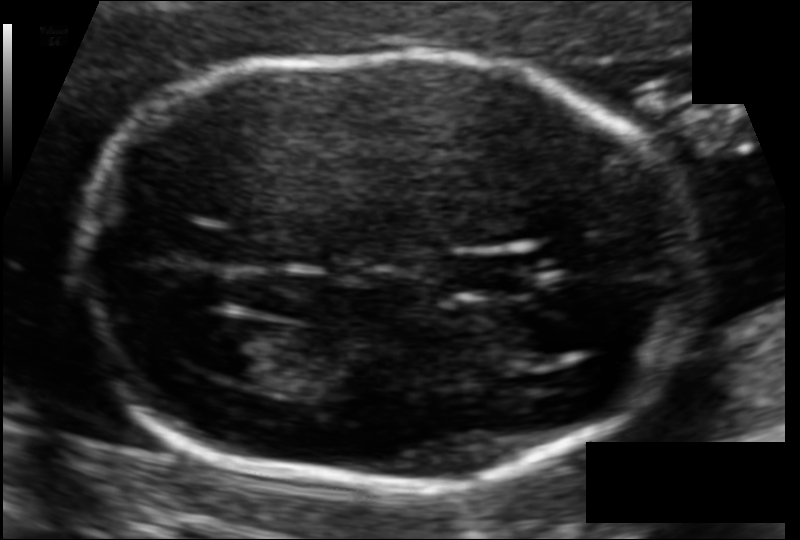
In this fetal head ultrasound, give the bounding box of the fetal head. Image width: 73.9 mm.

[81,56,701,486]